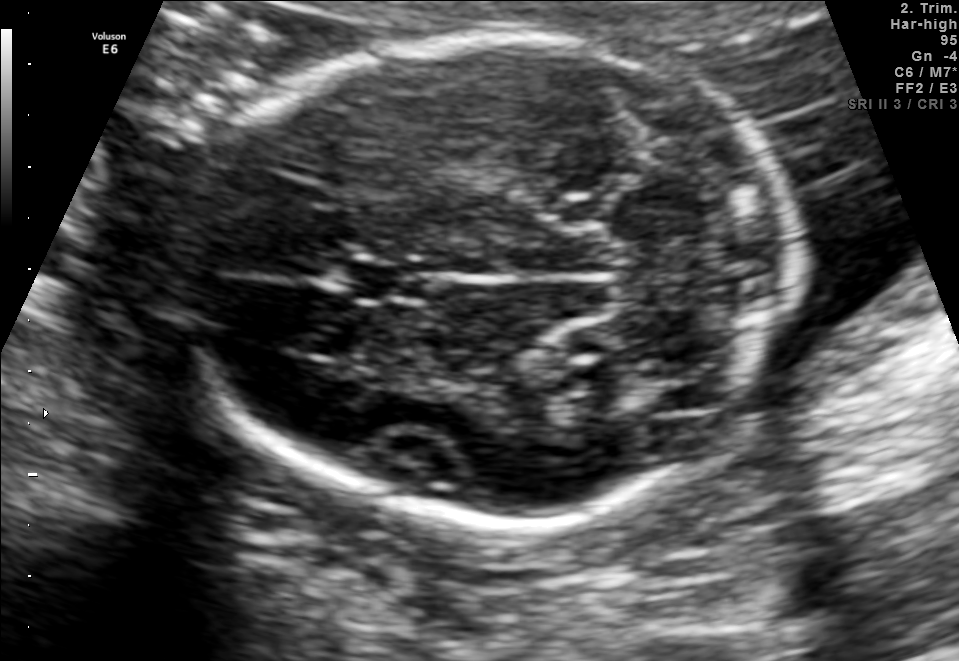
Fetal brain, trans-cerebellum plane. Where is the cavum septum pellucidum?

CSP bounding box: [349,259,426,304]